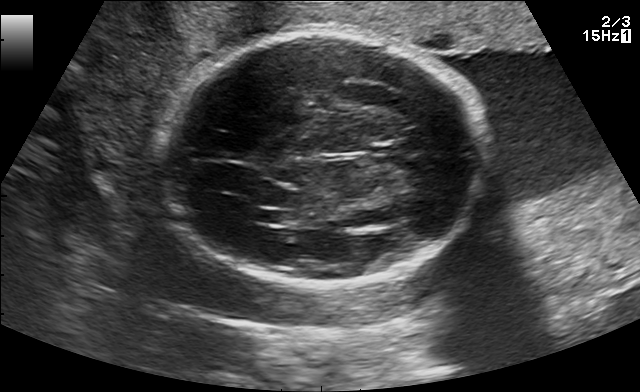
Fetal brain, trans-thalamic plane. Locate the fetal head.

Head: [160,34,484,285]